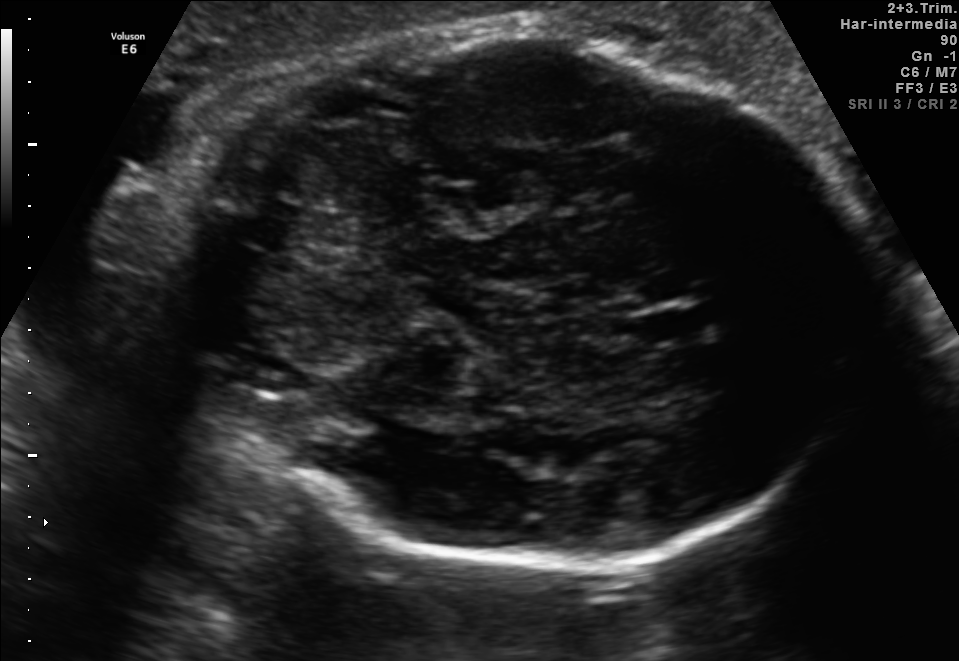
Fetal brain, trans-cerebellum plane. Give [x1,y1,x2,y2] bounding boxes for each visible structure among: fetal head, CSP, LV.

Head: [171,30,856,569]
CSP: [625,297,709,355]